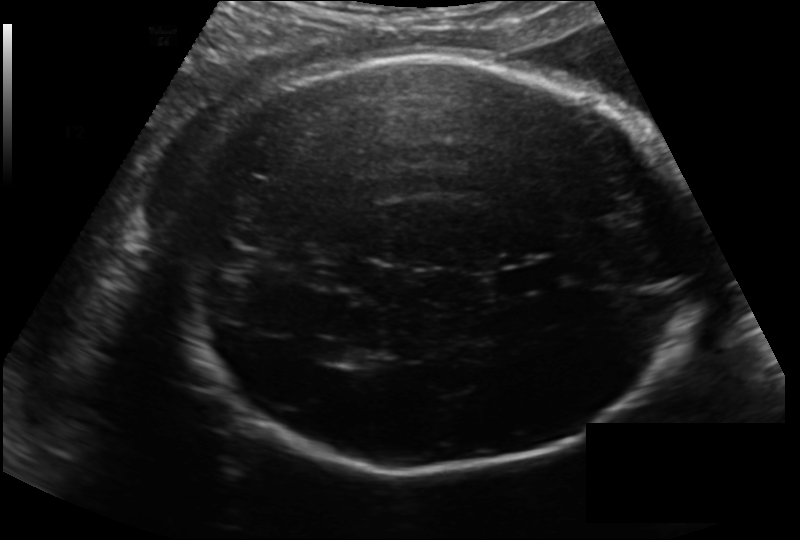
From this fetal ultrasound, estimate the head circumference (image width 146.5 mm).

Head circumference: 274.4 mm.